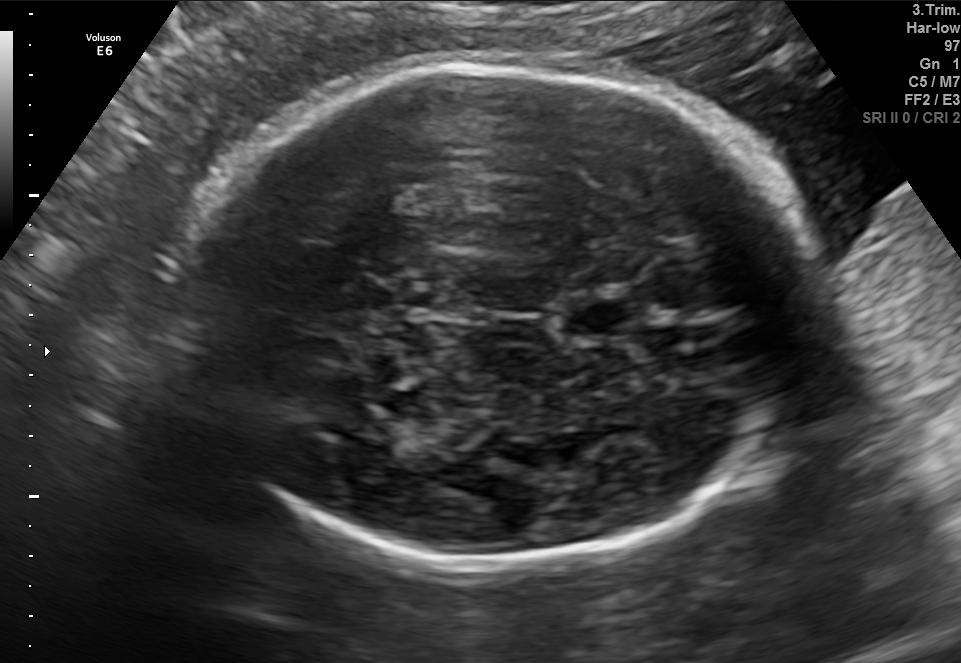
Fetal brain, trans-thalamic plane. Where is the fetal head?

Head bounding box: [181,64,814,569]